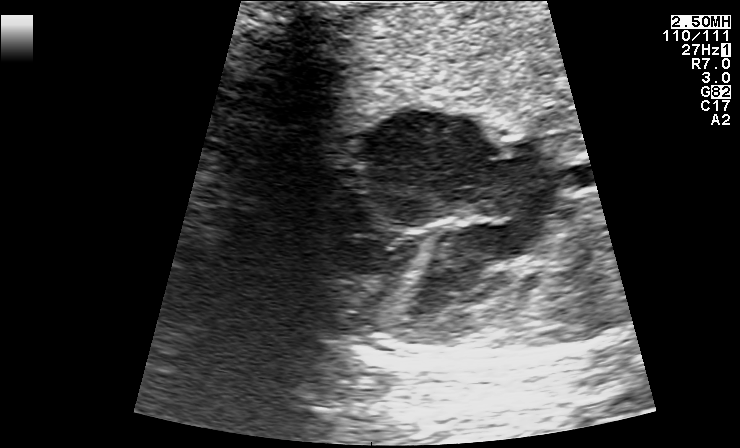
Identify the standard plane in this ultrasound image: fetal abdomen, fetal brain, fetal femur, fetal thorax, maternal cervix, or other. If it's fetal brain and one of the three standard brain planes (trans-thalamic, trans-cerebellum, trans-ventricular), name which.

Fetal thorax